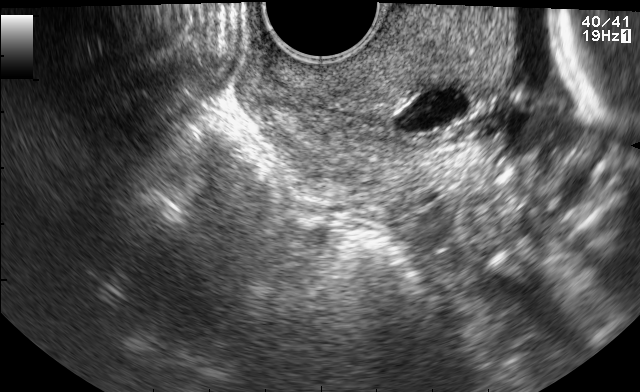
Identify the standard plane in this ultrasound image: fetal abdomen, fetal brain, fetal femur, fetal thorax, maternal cervix, or other. If it's fetal brain and one of the three standard brain planes (trans-thalamic, trans-cerebellum, trans-ventricular), name which.

Maternal cervix